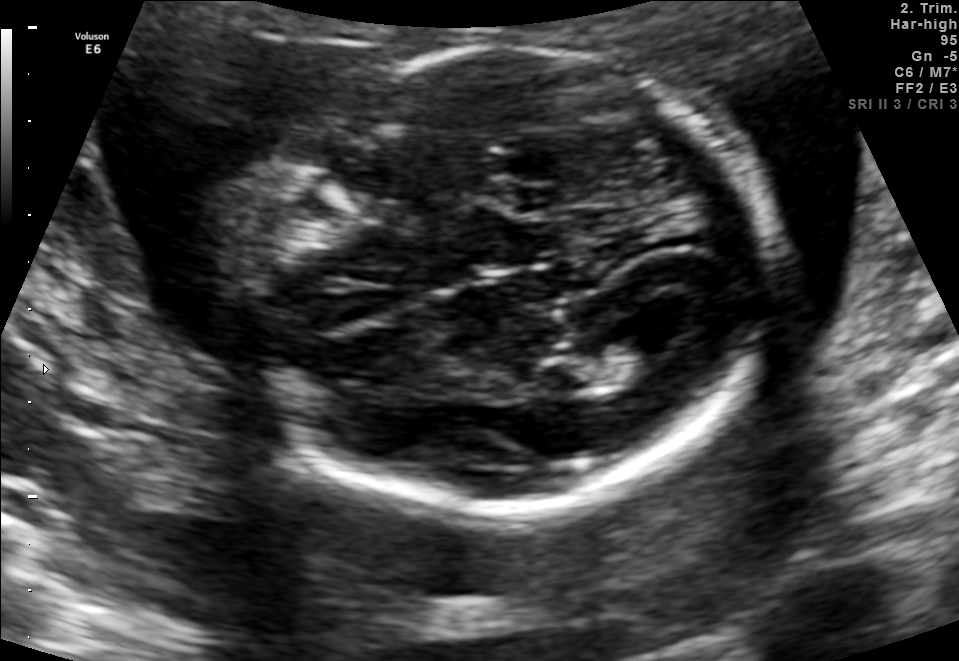
Fetal brain, trans-ventricular plane. Locate the fetal head.

Head: [216,42,787,519]